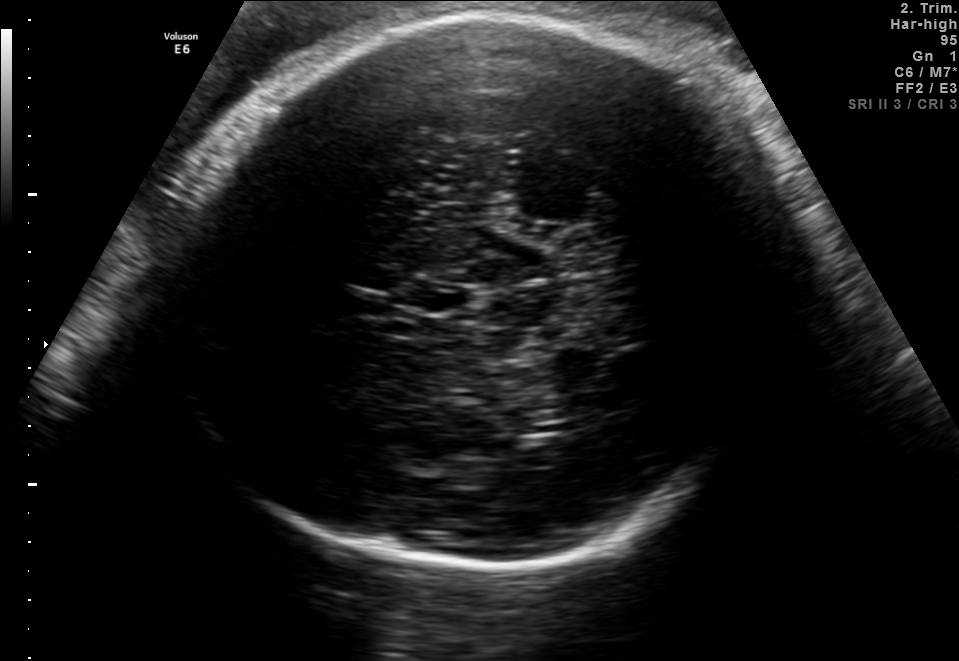
Classify this ultrasound image as one of these — fetal abdomen, fetal brain, fetal femur, fetal thorax, maternal cervix, or other. If it's fetal brain and one of the three standard brain planes (trans-thalamic, trans-cerebellum, trans-ventricular), name which.

Fetal brain (trans-thalamic plane)